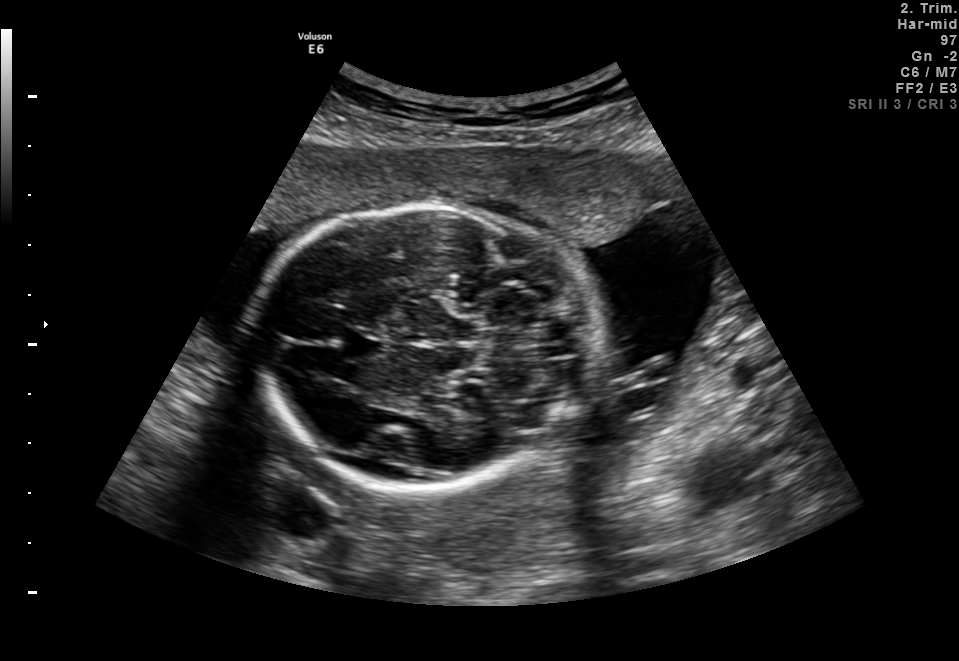
Fetal brain, trans-cerebellum plane. Locate the fetal head.

Head: [254,202,595,491]